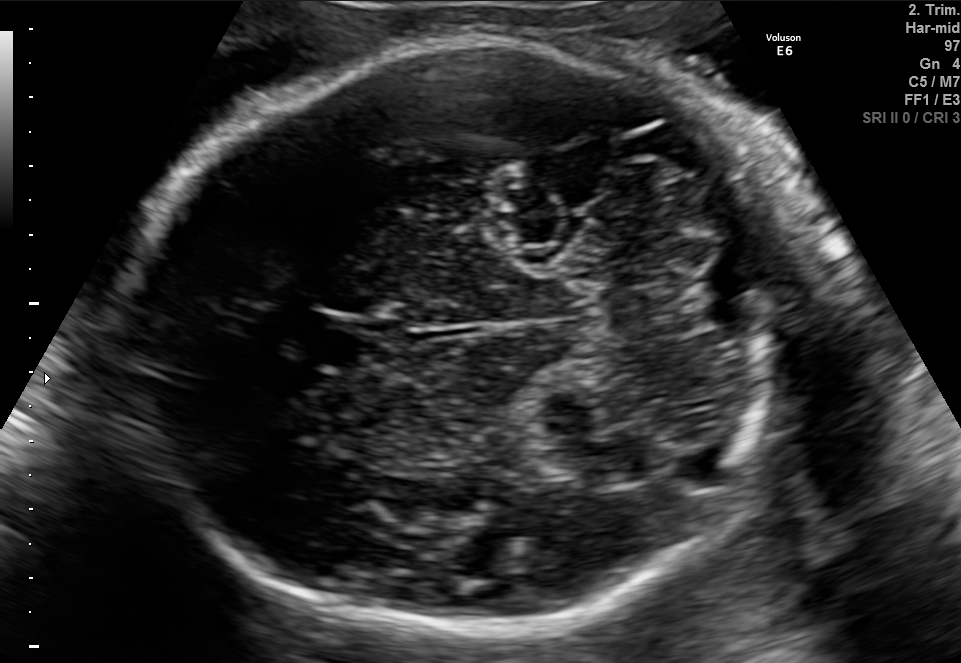
In this fetal brain, trans-cerebellum plane, give bounding boxes for the head outline, cavum septum pellucidum (CSP), and lateral ventricle (LV), where visible.

Head: [135,43,782,636]
CSP: [292,307,385,381]